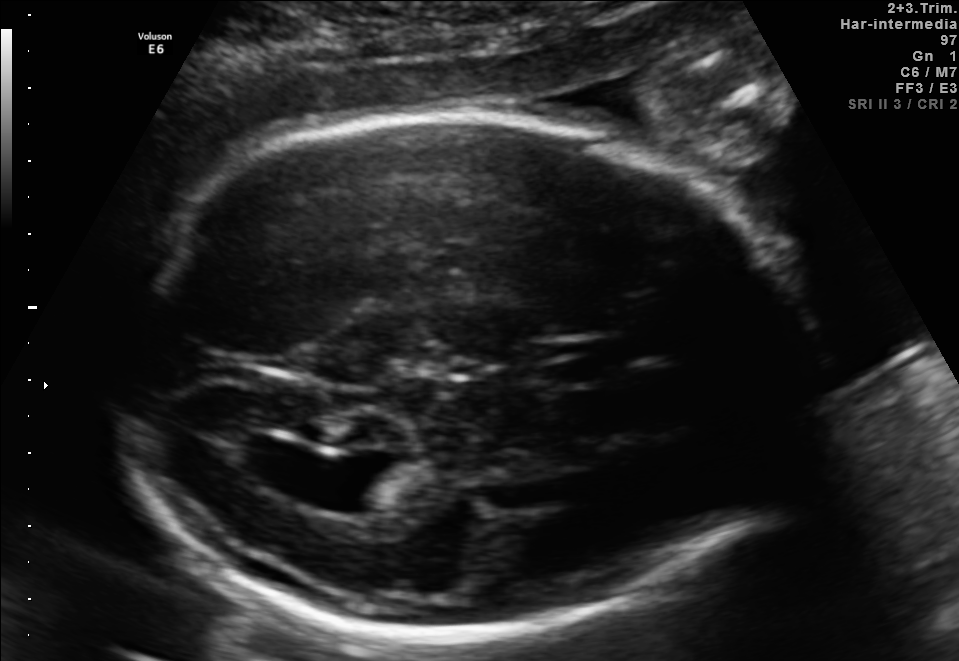
Fetal brain, trans-ventricular plane. Locate the lateral ventricle.

Lateral ventricle: [291,451,385,514]